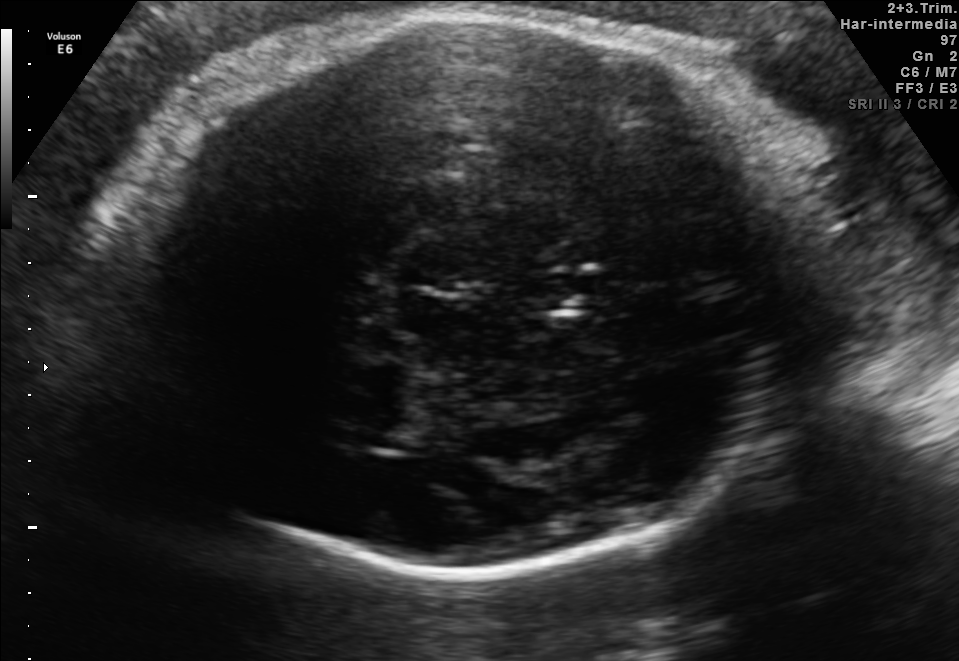
In this fetal brain, trans-thalamic plane, give the bounding box of the lateral ventricle.

[346,413,430,452]